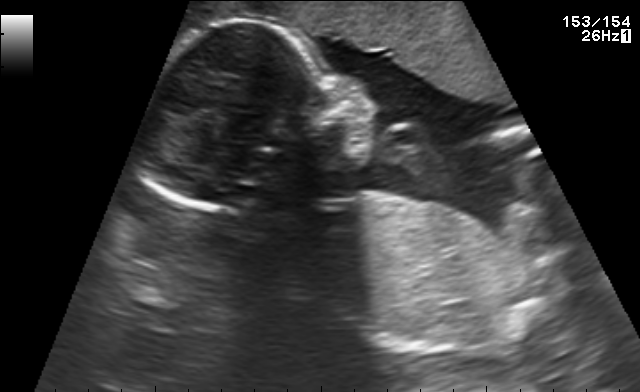
Which standard ultrasound plane is shown: fetal abdomen, fetal brain, fetal femur, fetal thorax, maternal cervix, or other? If it's fetal brain and one of the three standard brain planes (trans-thalamic, trans-cerebellum, trans-ventricular), name which.

Other